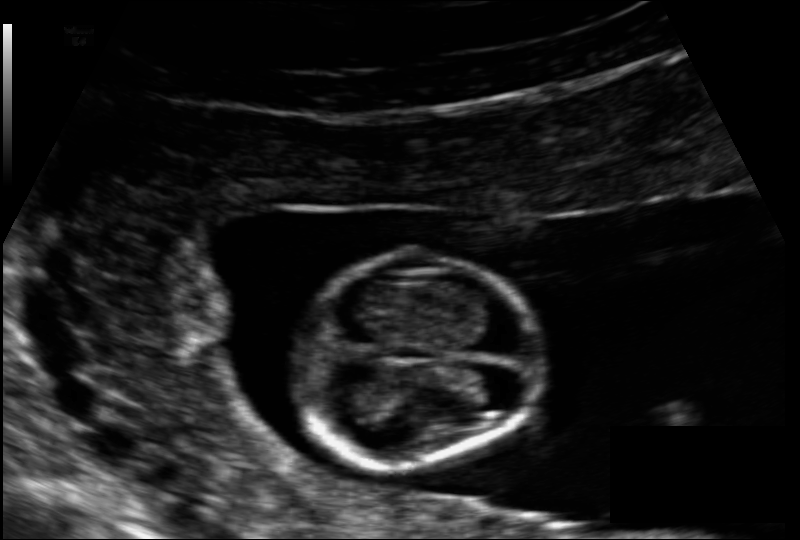
Measure the fetal head circumference shown in this ultrasound image. Image width: 73.0 mm.

Head circumference: 69.0 mm.